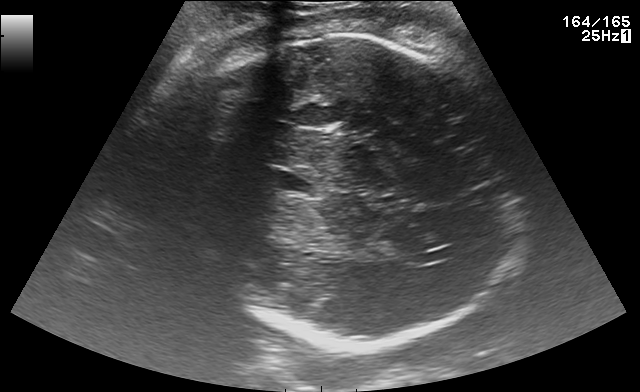
Fetal brain, trans-thalamic plane. Locate the fetal head and, if visible, the cavum septum pellucidum (CSP) and lateral ventricle (LV). Give bounding boxes as [x1,y1,x2,y2].

Head: [190,36,516,346]
CSP: [276,169,313,193]
Lateral ventricle: [413,243,456,269]